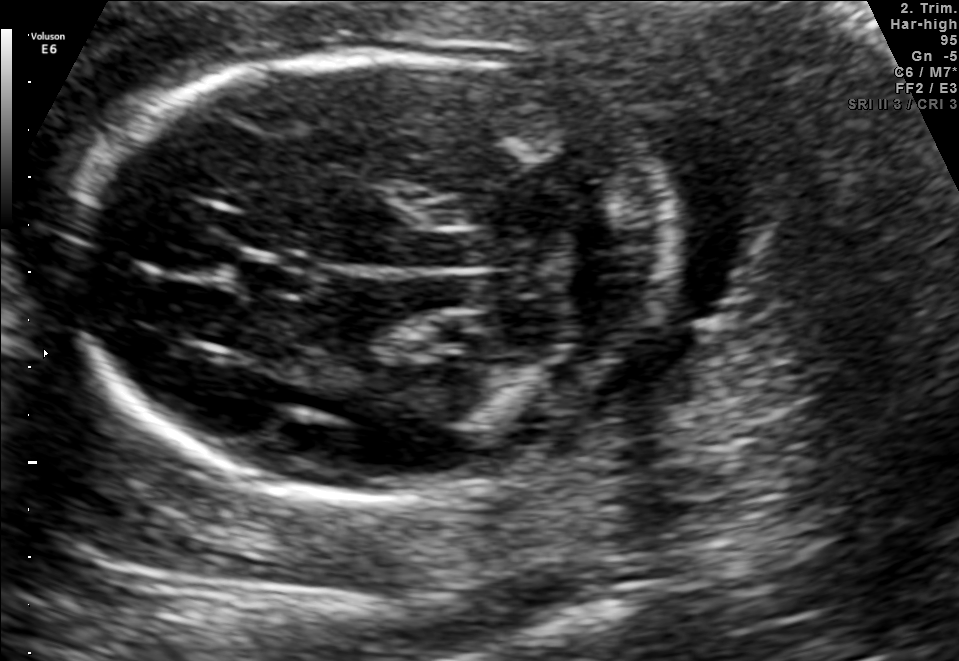
Fetal brain, trans-cerebellum plane. Where is the cavum septum pellucidum?

CSP bounding box: [236,253,312,300]